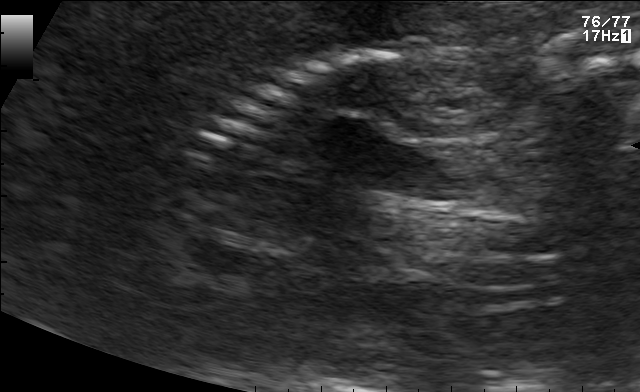
Which standard ultrasound plane is shown: fetal abdomen, fetal brain, fetal femur, fetal thorax, maternal cervix, or other? If it's fetal brain and one of the three standard brain planes (trans-thalamic, trans-cerebellum, trans-ventricular), name which.

Other